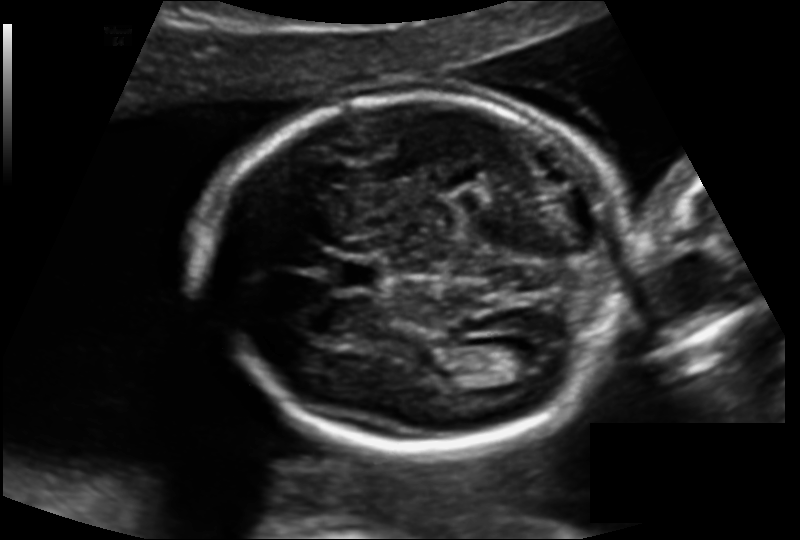
Fetal head ultrasound. Image width: 110.2 mm. Where is the fetal head?

Head bounding box: [203,95,626,450]